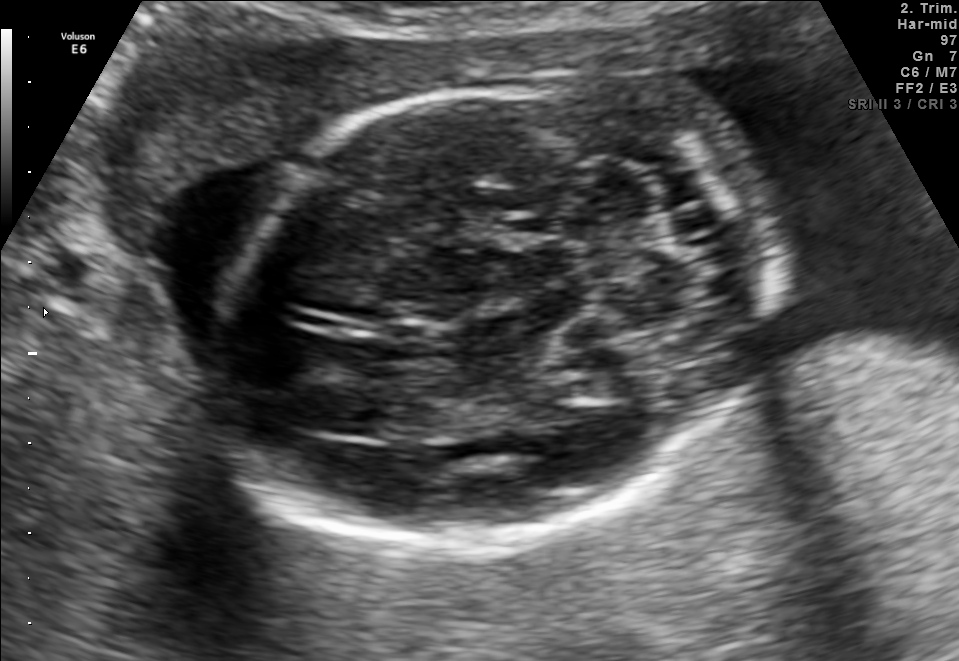
In this fetal brain, trans-cerebellum plane, give the bounding box of the fetal head.

[205,76,778,545]